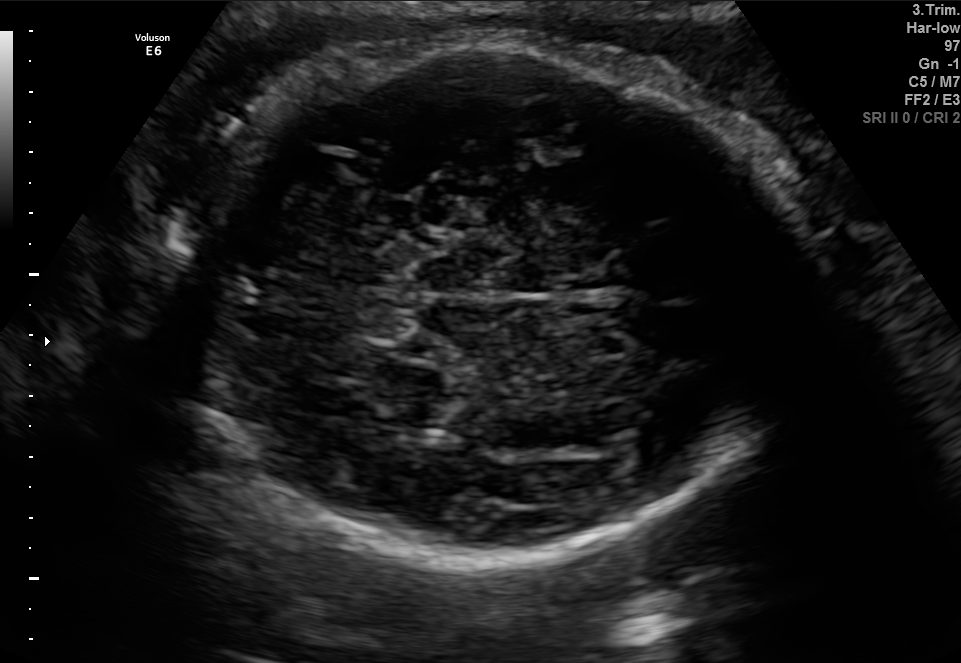
Fetal brain, trans-cerebellum plane. Give [x1,y1,x2,y2] bounding boxes for each visible structure among: fetal head, CSP, LV.

Head: [175,45,796,564]